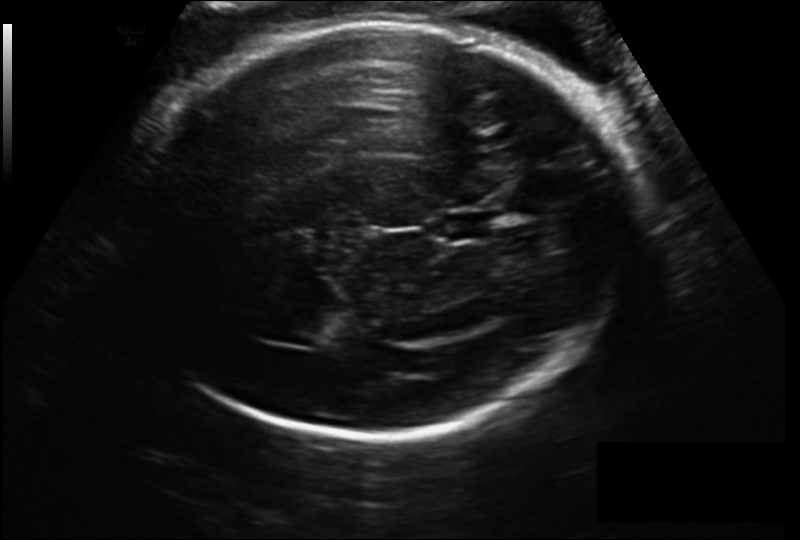
Measure the fetal head circumference shown in this ultrasound image. Image width: 164.9 mm.

Head circumference: 306.1 mm.